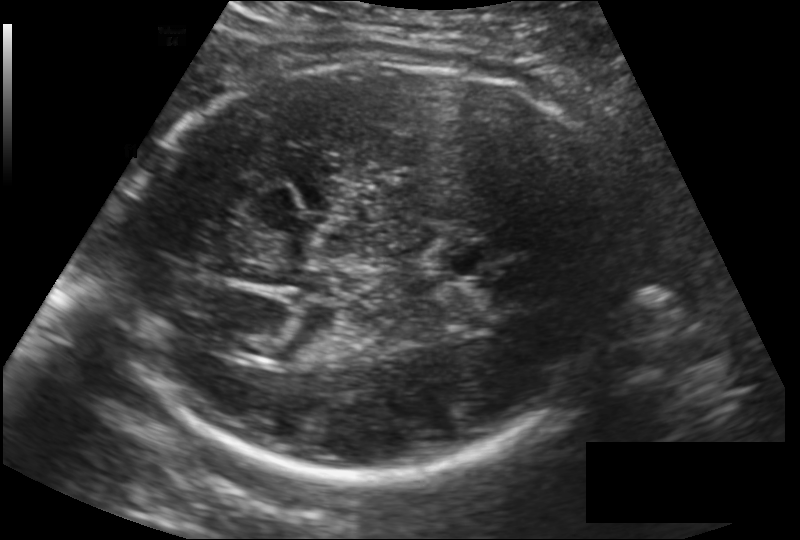
From this fetal ultrasound, estimate the head circumference (image width 148.6 mm).

Head circumference: 278.3 mm.